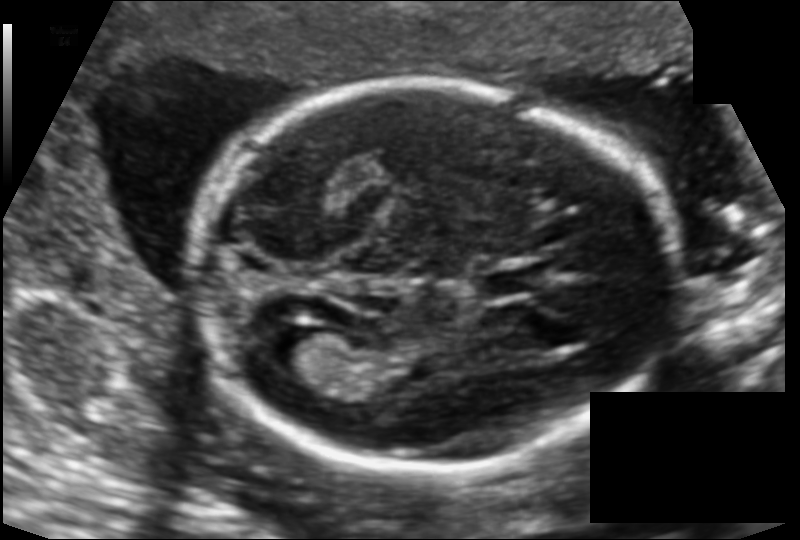
In this fetal head ultrasound, give the bounding box of the cavum septum pellucidum. Image width: 98.8 mm.

[483,263,543,300]